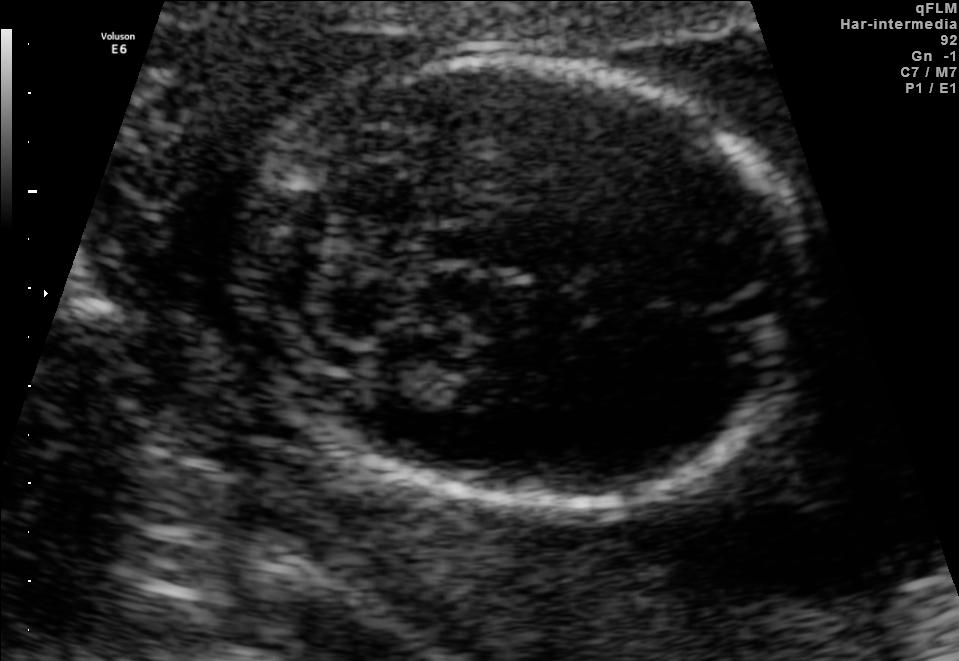
Fetal brain, trans-cerebellum plane. Give [x1,y1,x2,y2] bounding boxes for each visible structure among: fetal head, CSP, LV.

Head: [245,58,810,511]